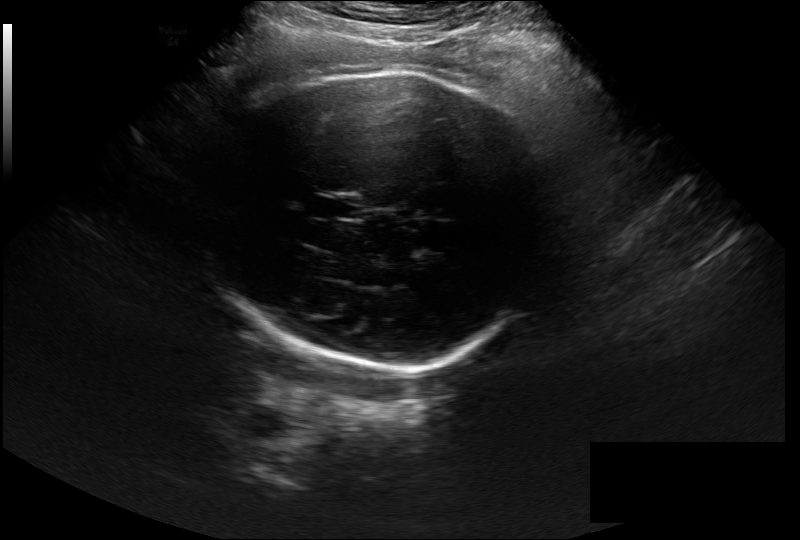
Estimate the fetal head circumference from this 2D ultrasound. Image width: 237.6 mm.

Head circumference: 313.2 mm.